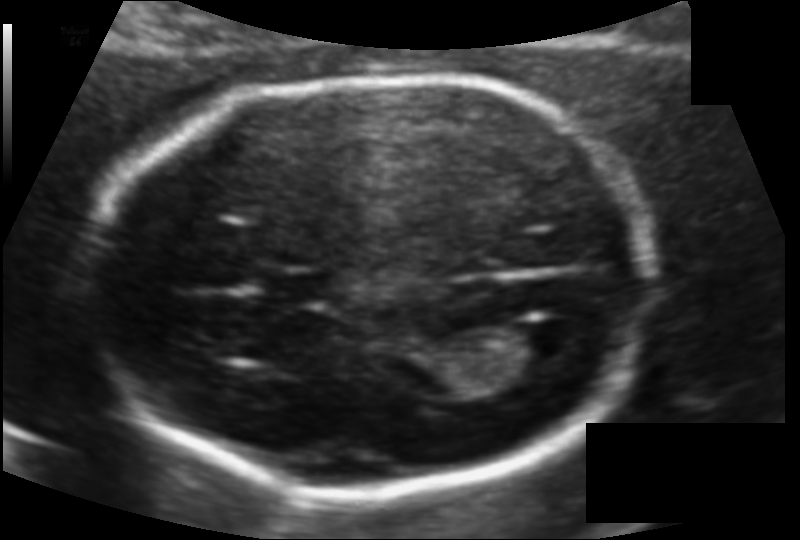
Fetal head ultrasound. Image width: 85.2 mm. Locate the lateral ventricle.

Lateral ventricle: [514,313,584,370]